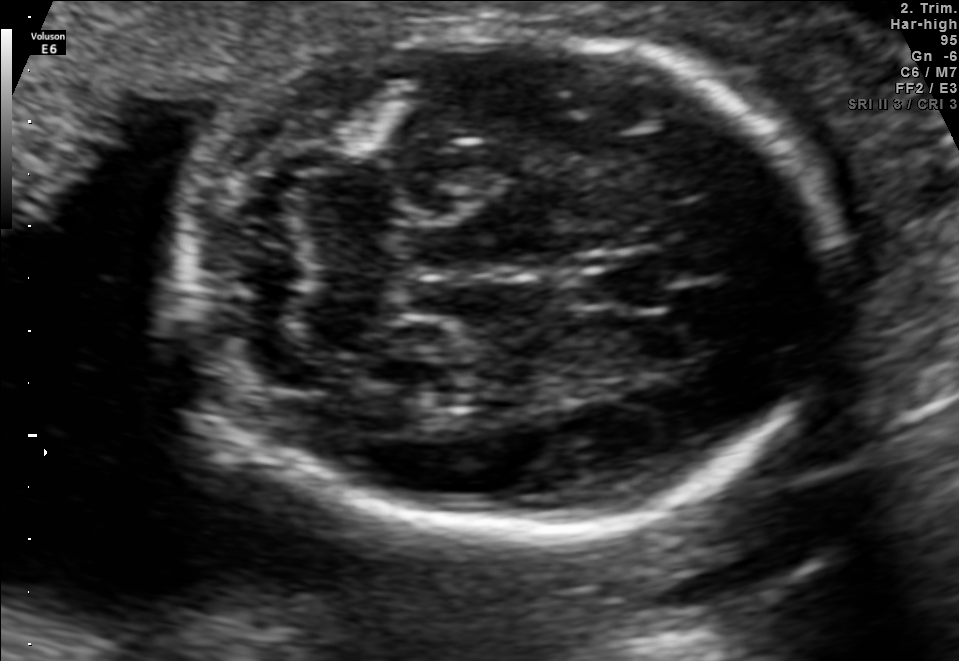
In this fetal brain, trans-cerebellum plane, give the bounding box of the cavum septum pellucidum.

[584,261,677,316]